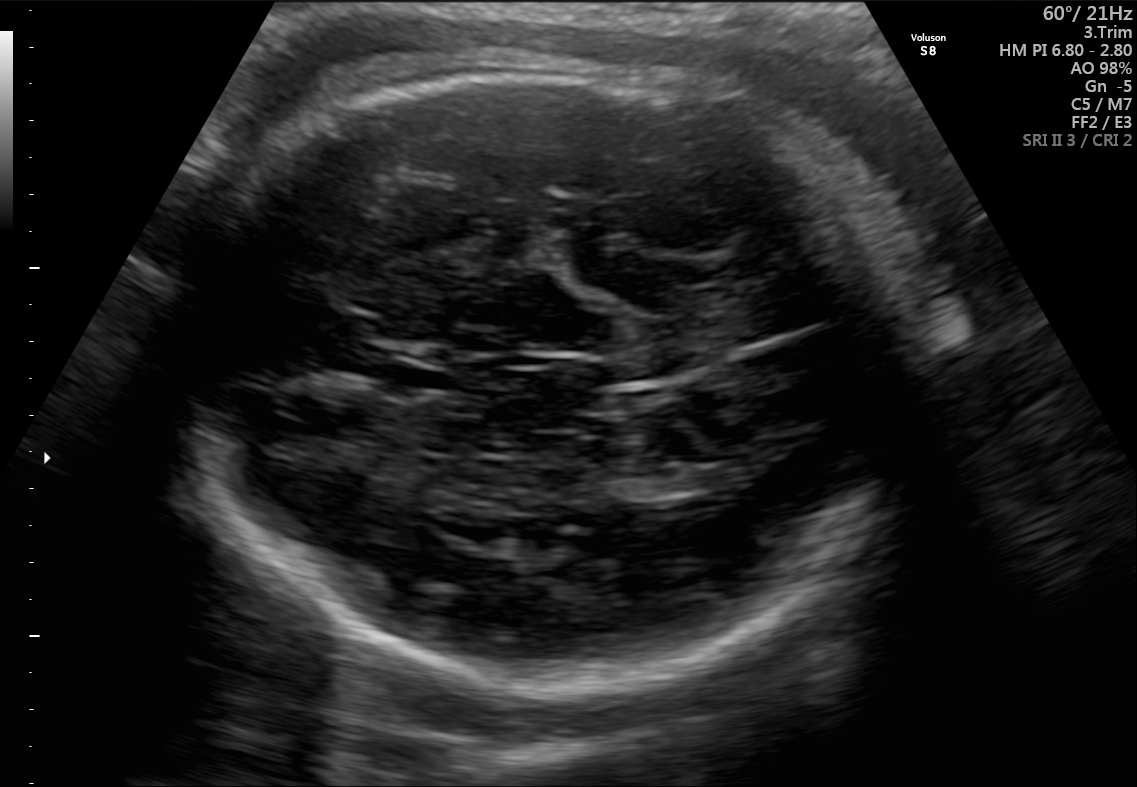
Fetal brain, trans-thalamic plane. Where is the fetal head?

Head bounding box: [167,67,918,682]